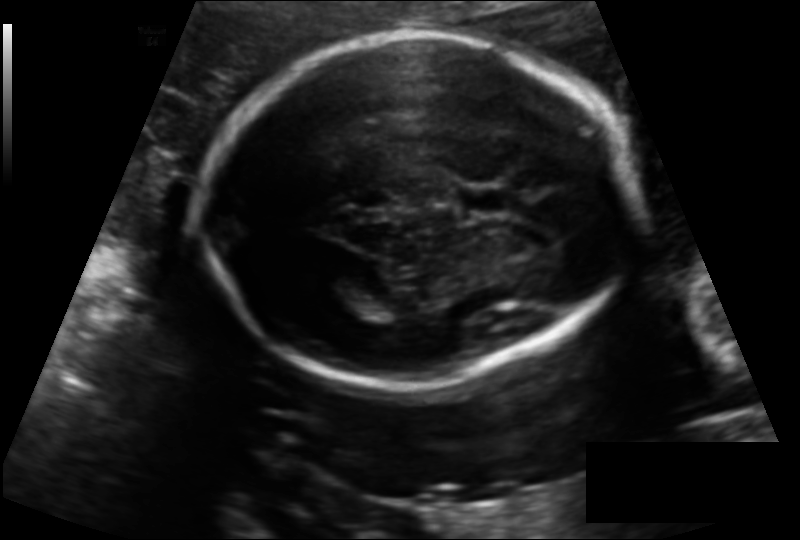
In this fetal head ultrasound, give the bounding box of the fetal head. Image width: 111.5 mm.

[198,33,631,386]